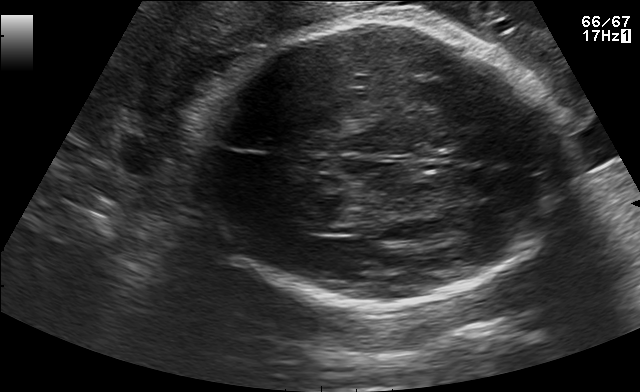
Fetal brain, trans-thalamic plane. Where is the fetal head?

Head bounding box: [188,20,568,306]